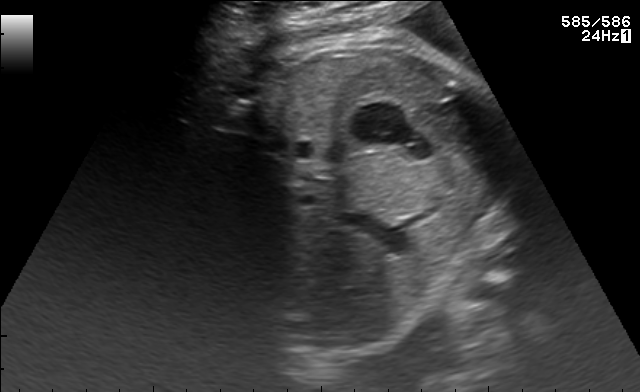
Identify the standard plane in this ultrasound image: fetal abdomen, fetal brain, fetal femur, fetal thorax, maternal cervix, or other. If it's fetal brain and one of the three standard brain planes (trans-thalamic, trans-cerebellum, trans-ventricular), name which.

Fetal abdomen